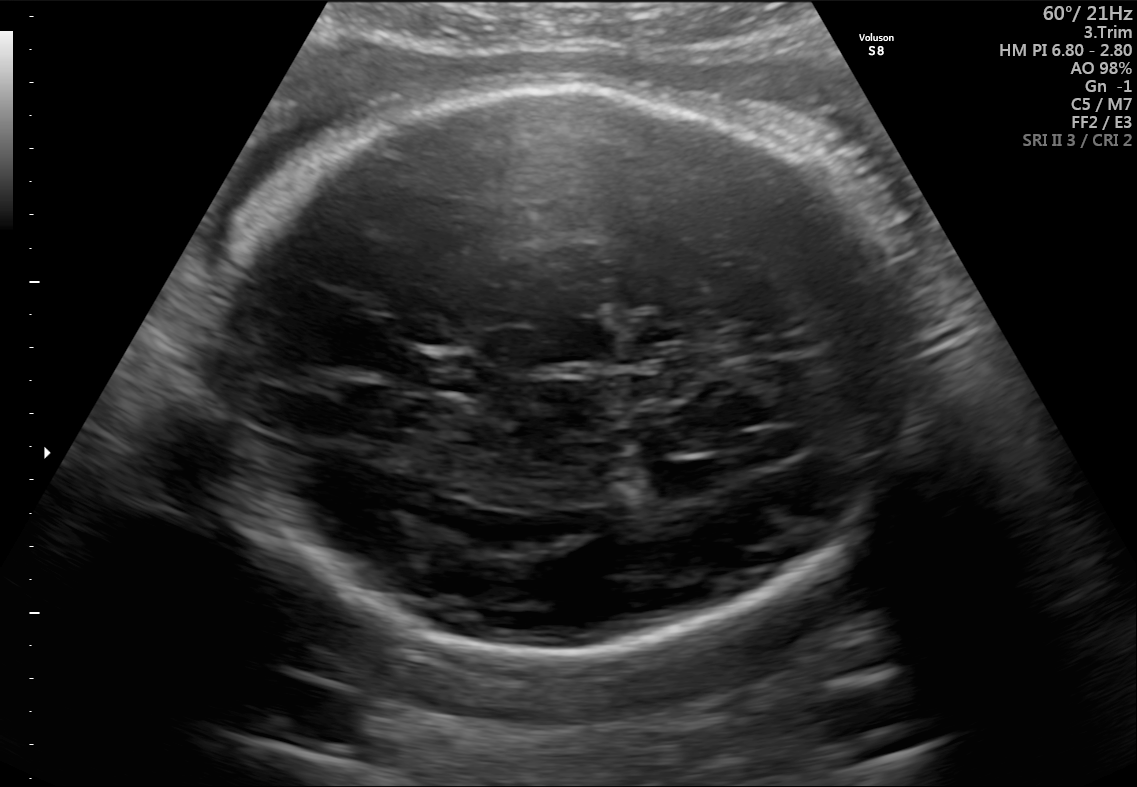
In this fetal brain, trans-thalamic plane, give bounding boxes for the head outline, cavum septum pellucidum (CSP), and lateral ventricle (LV), where visible.

Head: [206,90,909,654]
CSP: [415,353,483,393]
Lateral ventricle: [644,458,720,502]